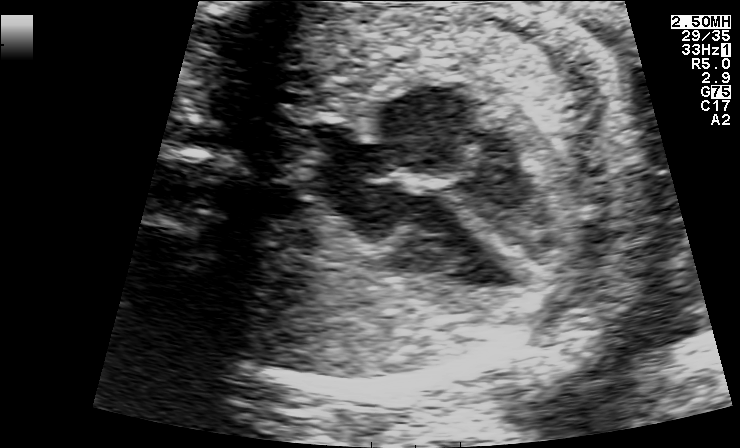
This is a 2D ultrasound frame. Does it show fetal abdomen, fetal brain, fetal femur, fetal thorax, maternal cervix, or other? If it's fetal brain and one of the three standard brain planes (trans-thalamic, trans-cerebellum, trans-ventricular), name which.

Fetal thorax